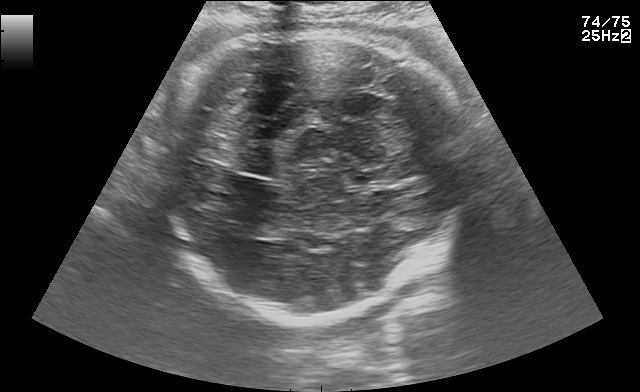
Fetal brain, trans-thalamic plane. Where is the fetal head?

Head bounding box: [158,32,468,320]